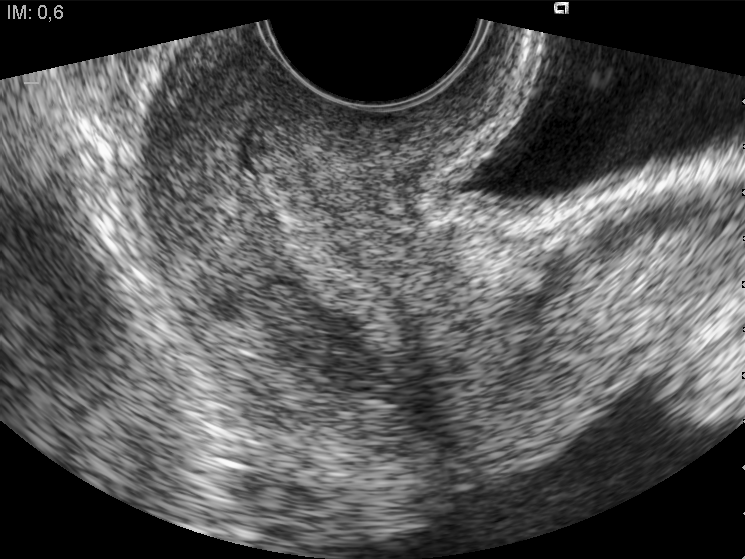
Classify this ultrasound image as one of these — fetal abdomen, fetal brain, fetal femur, fetal thorax, maternal cervix, or other. If it's fetal brain and one of the three standard brain planes (trans-thalamic, trans-cerebellum, trans-ventricular), name which.

Maternal cervix